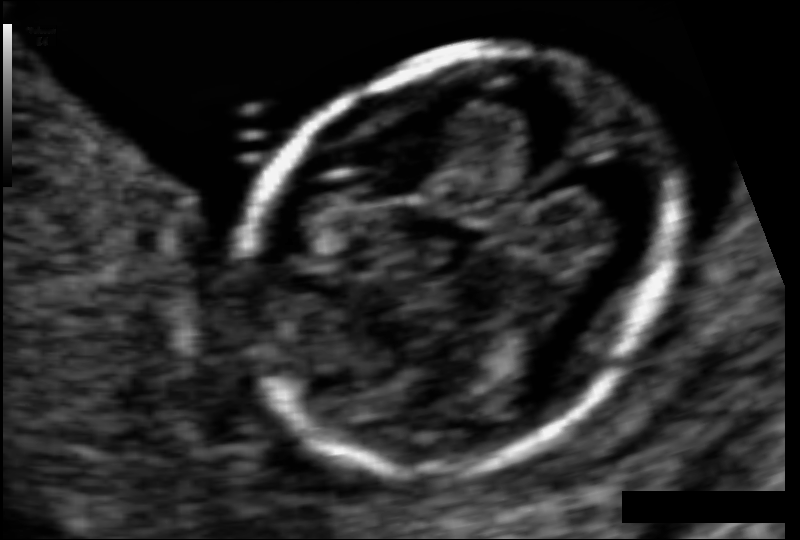
In this fetal head ultrasound, give bounding boxes for the head outline, cavum septum pellucidum (CSP), and lateral ventricle (LV), where visible. Image width: 48.5 mm.

Head: [240,47,672,469]